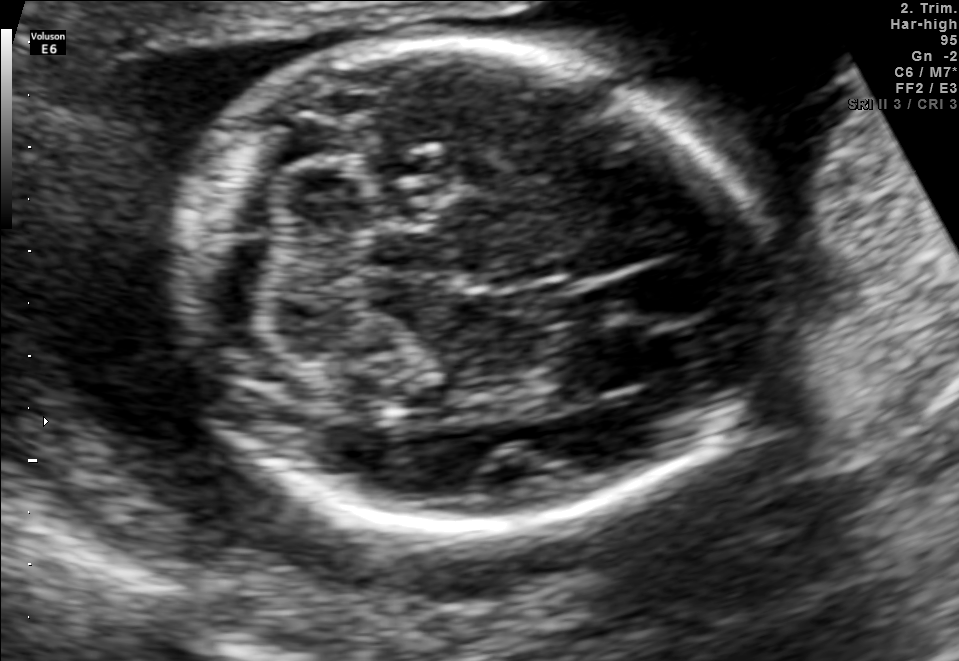
Fetal brain, trans-cerebellum plane. Locate the fetal head and, if visible, the cavum septum pellucidum (CSP) and lateral ventricle (LV). Give bounding boxes as [x1,y1,x2,y2].

Head: [183,41,770,532]